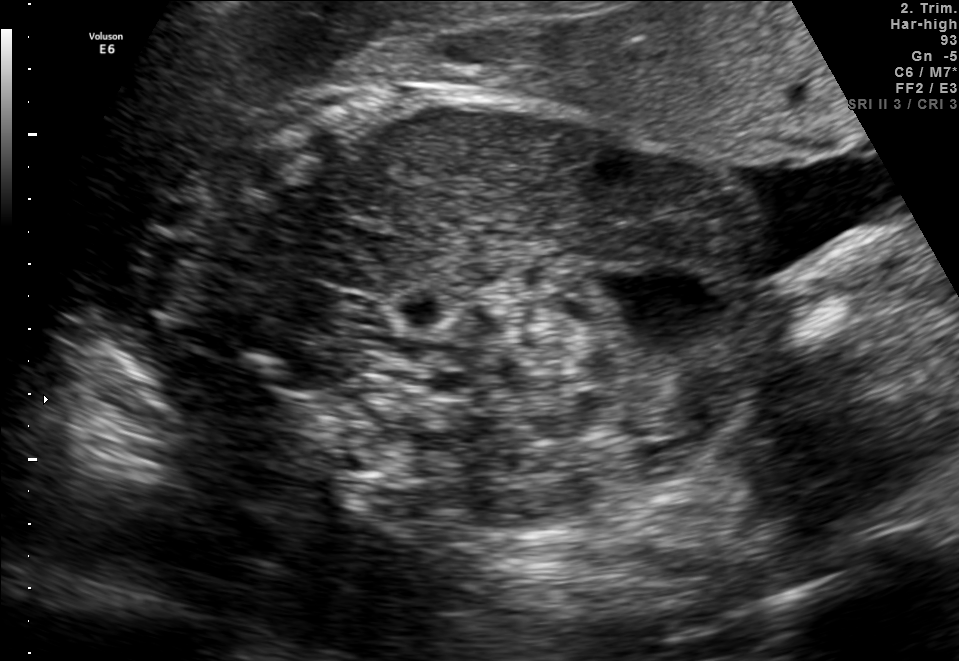
This is a 2D ultrasound frame. Does it show fetal abdomen, fetal brain, fetal femur, fetal thorax, maternal cervix, or other? If it's fetal brain and one of the three standard brain planes (trans-thalamic, trans-cerebellum, trans-ventricular), name which.

Other